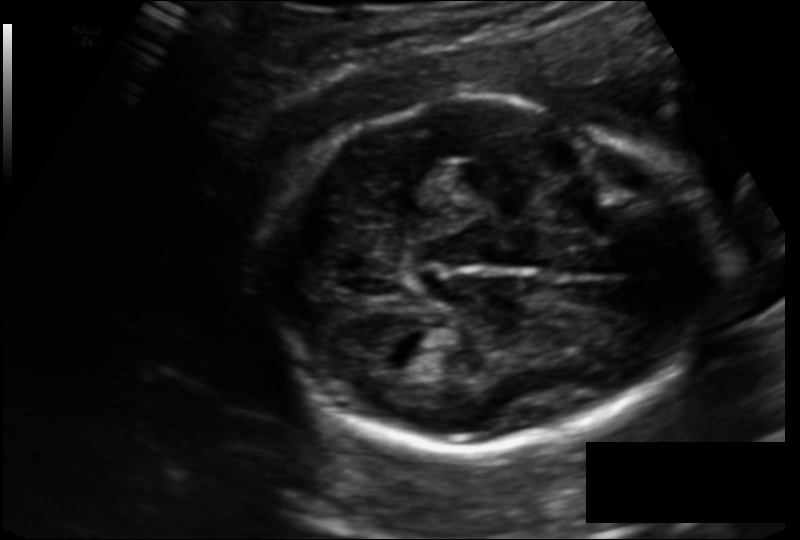
In this fetal head ultrasound, give the bounding box of the fetal head. Image width: 107.7 mm.

[259,97,711,454]